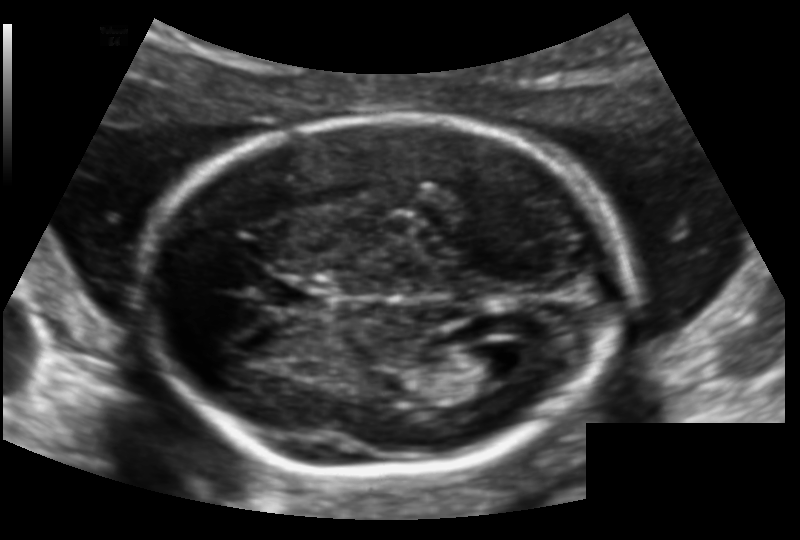
Estimate the fetal head circumference from this 2D ultrasound. Image width: 102.0 mm.

Head circumference: 174.1 mm.